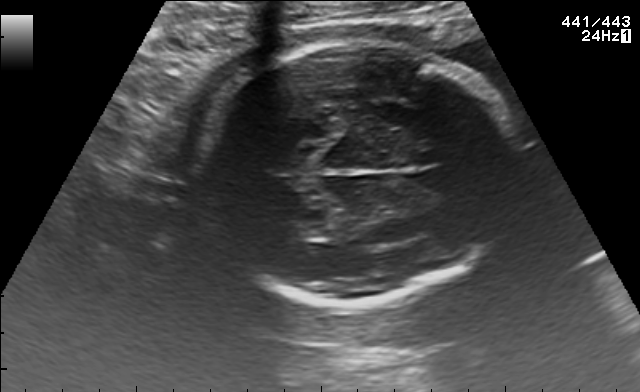
Fetal brain, trans-thalamic plane. Locate the fetal head and, if visible, the cavum septum pellucidum (CSP) and lateral ventricle (LV). Give bounding boxes as [x1,y1,x2,y2].

Head: [195,42,513,305]